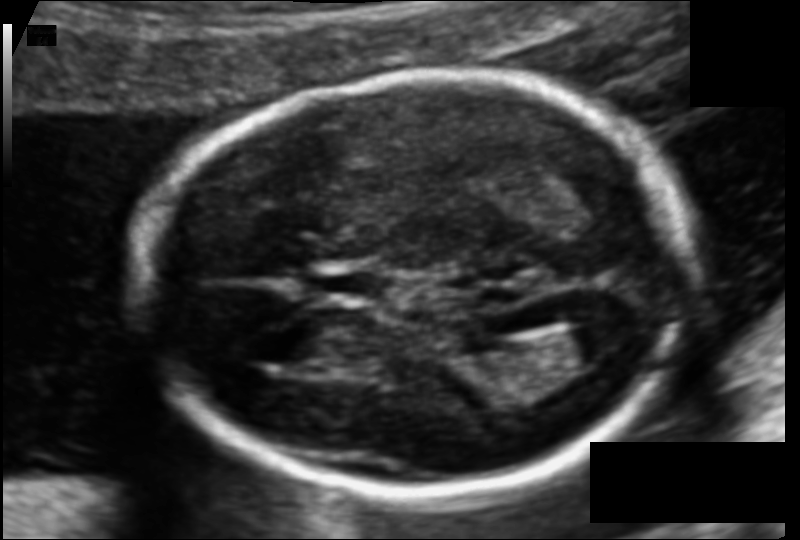
Fetal head ultrasound. Image width: 83.7 mm. Where is the lateral ventricle?

Lateral ventricle bounding box: [554,308,638,375]